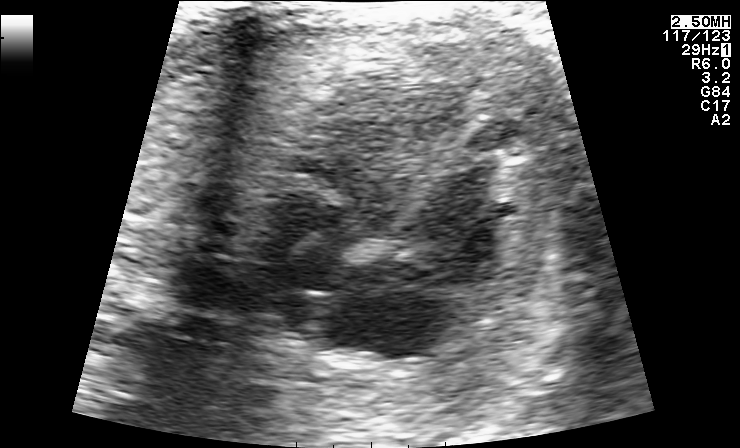
Which standard ultrasound plane is shown: fetal abdomen, fetal brain, fetal femur, fetal thorax, maternal cervix, or other? If it's fetal brain and one of the three standard brain planes (trans-thalamic, trans-cerebellum, trans-ventricular), name which.

Fetal thorax